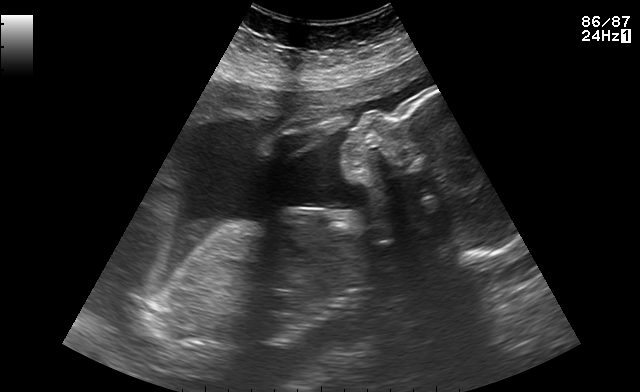
Classify this ultrasound image as one of these — fetal abdomen, fetal brain, fetal femur, fetal thorax, maternal cervix, or other. If it's fetal brain and one of the three standard brain planes (trans-thalamic, trans-cerebellum, trans-ventricular), name which.

Other